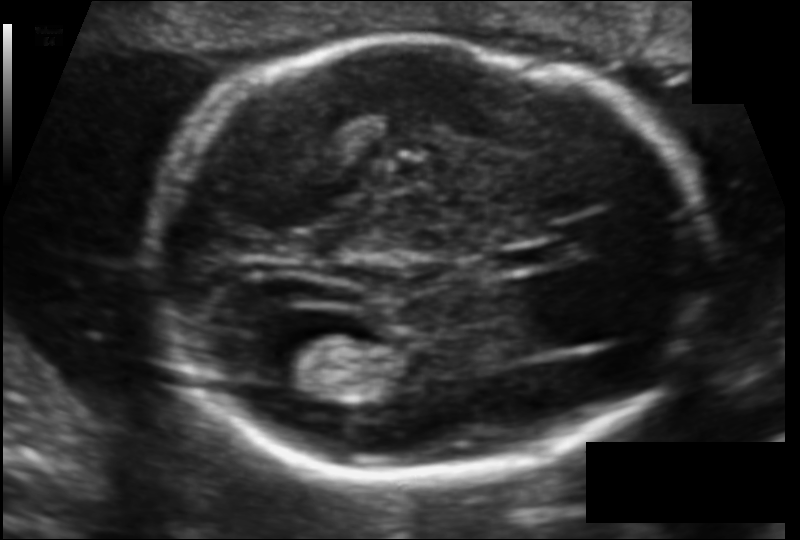
Fetal head ultrasound. Image width: 84.9 mm. Locate the lateral ventricle.

Lateral ventricle: [252,335,343,390]